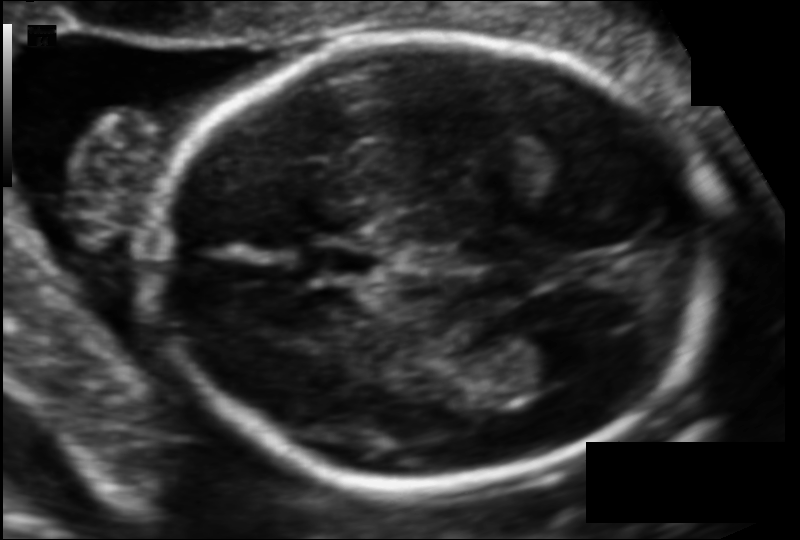
Fetal head ultrasound. Image width: 81.4 mm. Where is the lateral ventricle?

Lateral ventricle bounding box: [506,309,613,395]